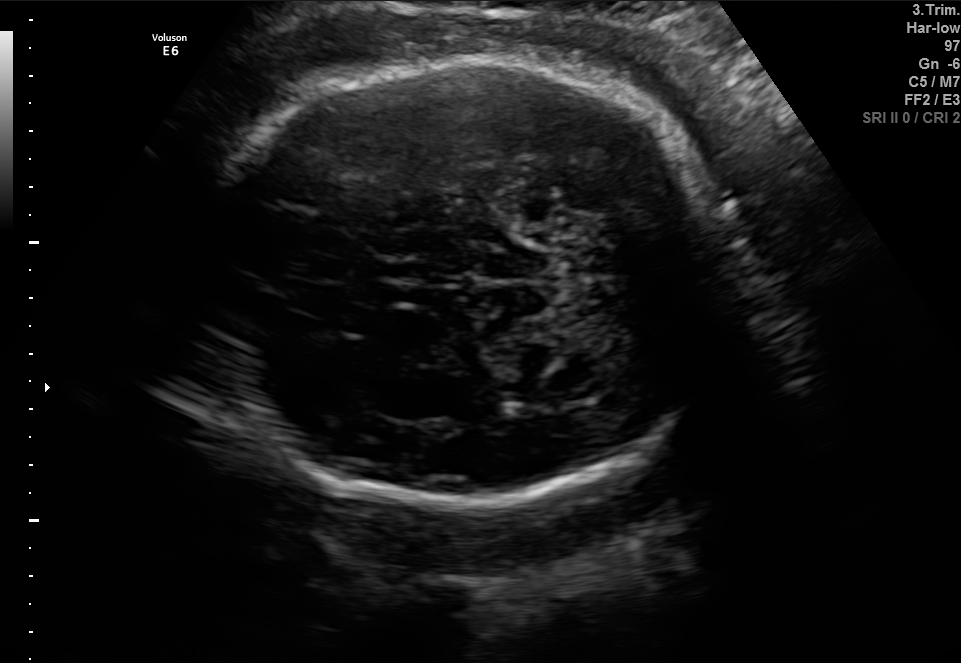
In this fetal brain, trans-cerebellum plane, give the bounding box of the fetal head.

[192,59,729,506]